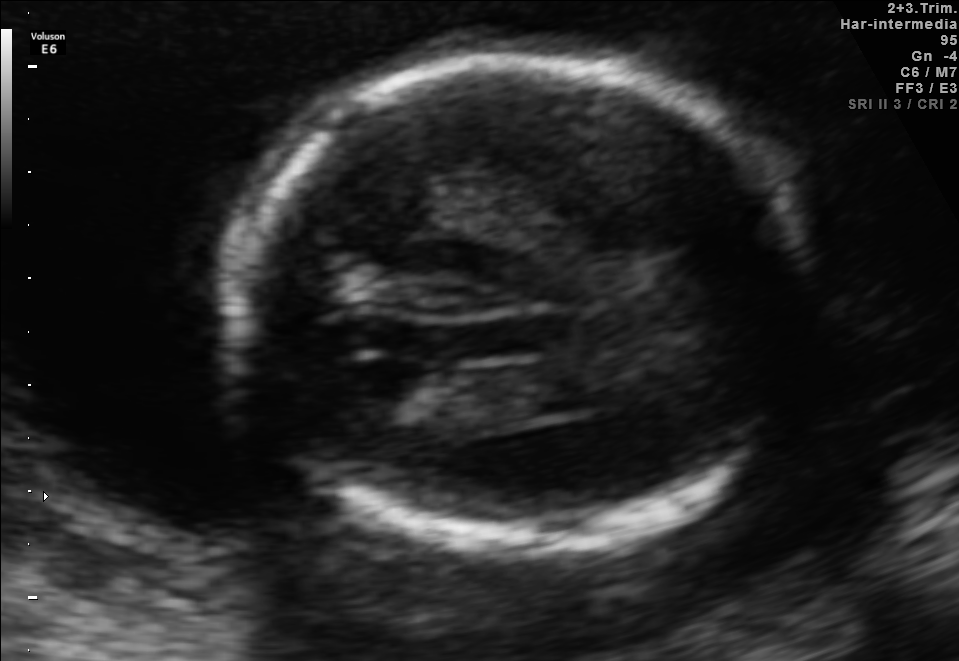
Fetal brain, trans-ventricular plane. Locate the fetal head and, if visible, the cavum septum pellucidum (CSP) and lateral ventricle (LV). Give bounding boxes as [x1,y1,x2,y2].

Head: [213,50,830,559]